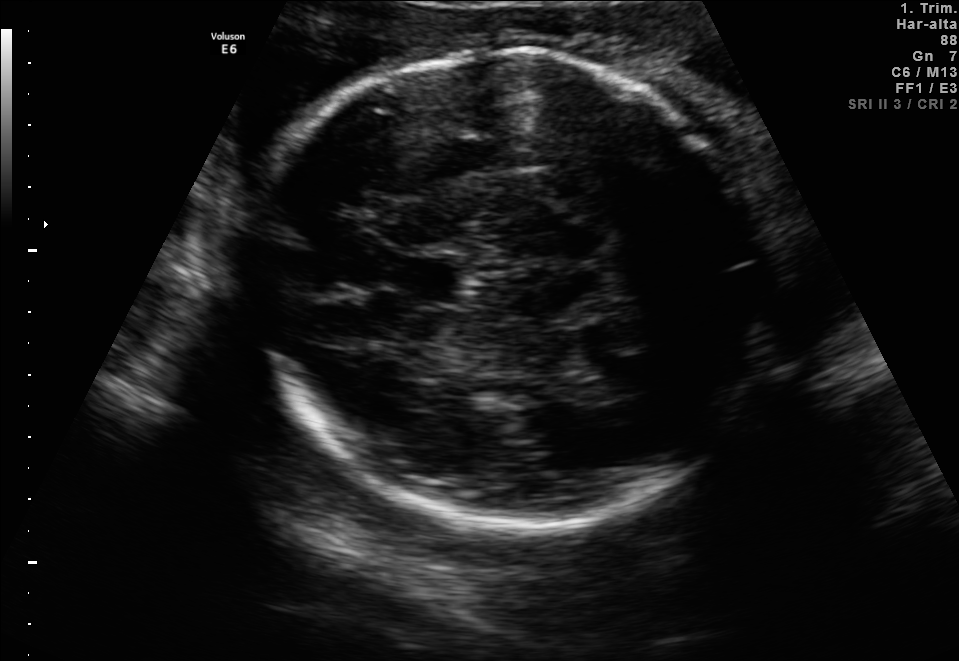
Fetal brain, trans-thalamic plane. Where is the fetal head?

Head bounding box: [250,50,765,529]